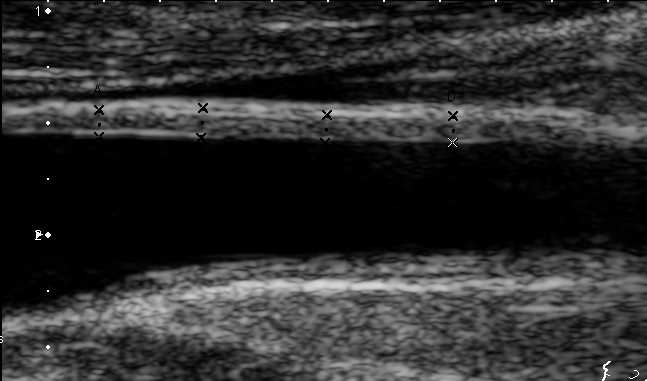
Classify this ultrasound image as one of these — fetal abdomen, fetal brain, fetal femur, fetal thorax, maternal cervix, or other. If it's fetal brain and one of the three standard brain planes (trans-thalamic, trans-cerebellum, trans-ventricular), name which.

Other